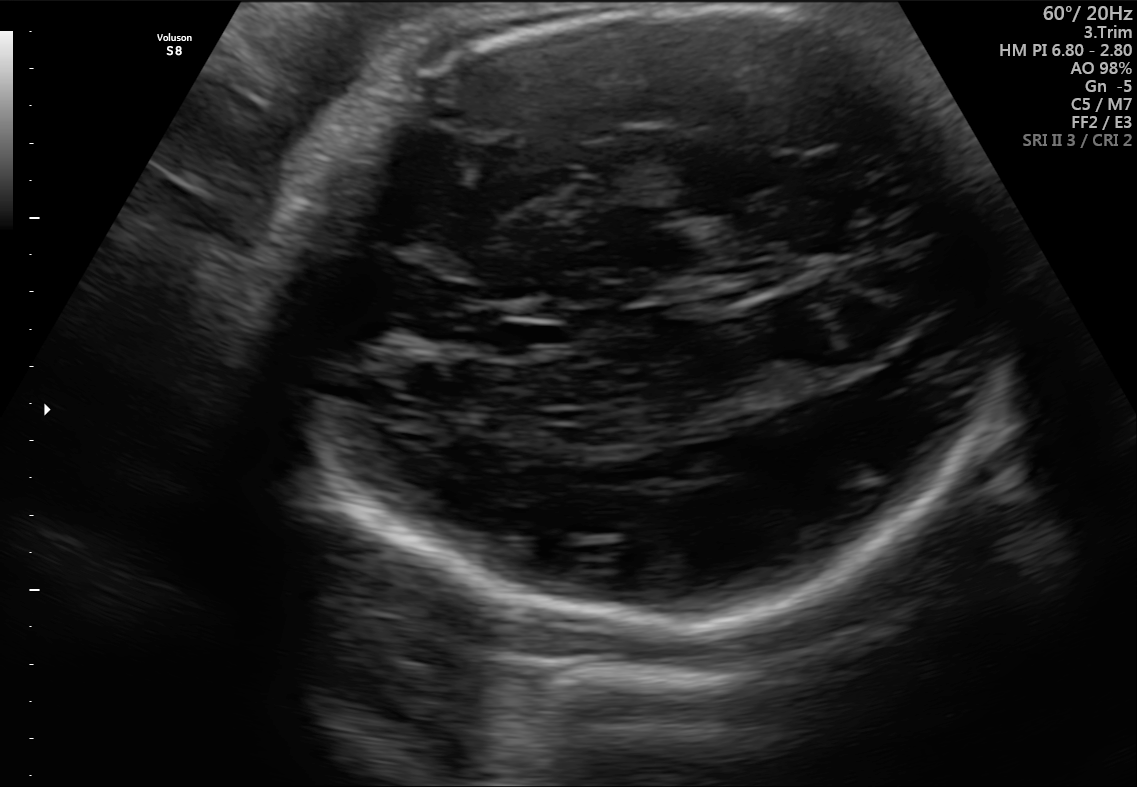
Fetal brain, trans-thalamic plane. Give [x1,y1,x2,y2] bounding boxes for each visible structure among: fetal head, CSP, LV.

Head: [268,6,1016,624]